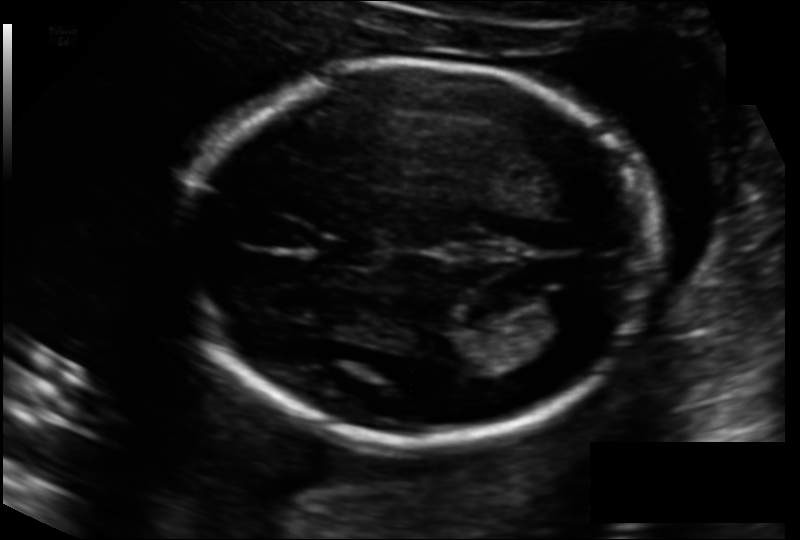
Fetal head ultrasound. Image width: 106.6 mm. Locate the fetal head.

Head: [180,61,657,444]